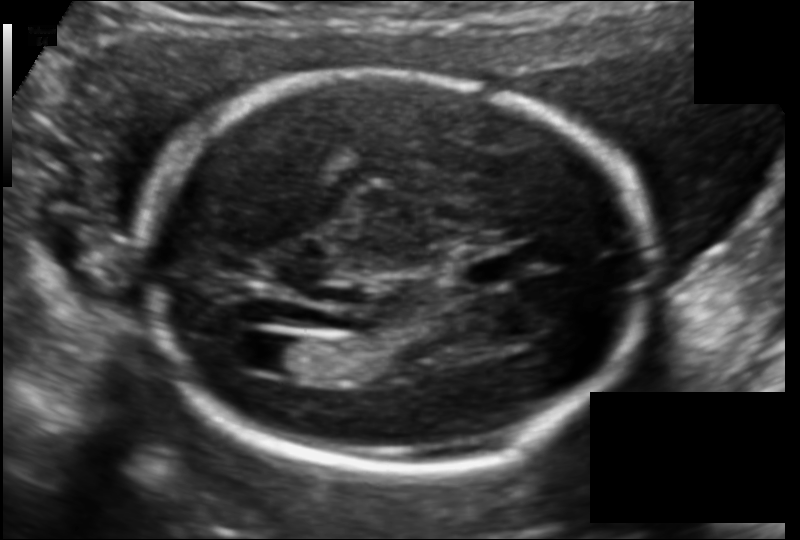
Measure the fetal head circumference shown in this ultrasound image. Image width: 97.5 mm.

Head circumference: 177.8 mm.